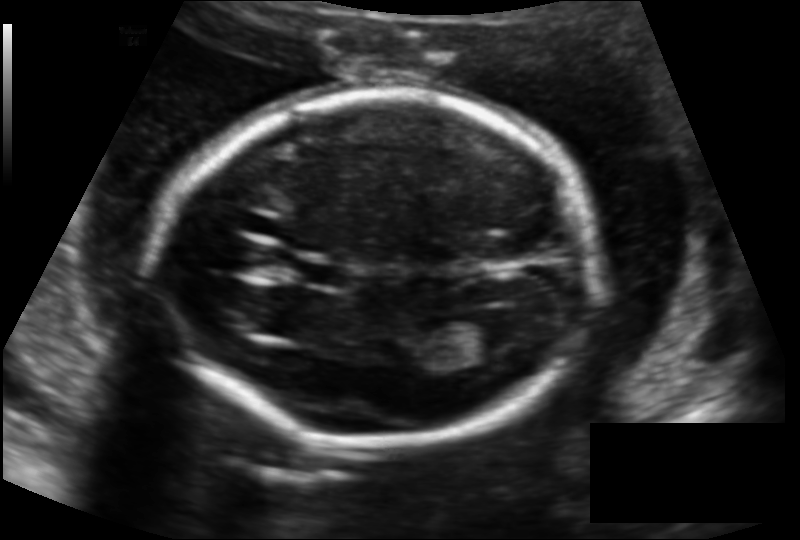
Estimate the fetal head circumference from this 2D ultrasound. Image width: 108.6 mm.

Head circumference: 172.4 mm.